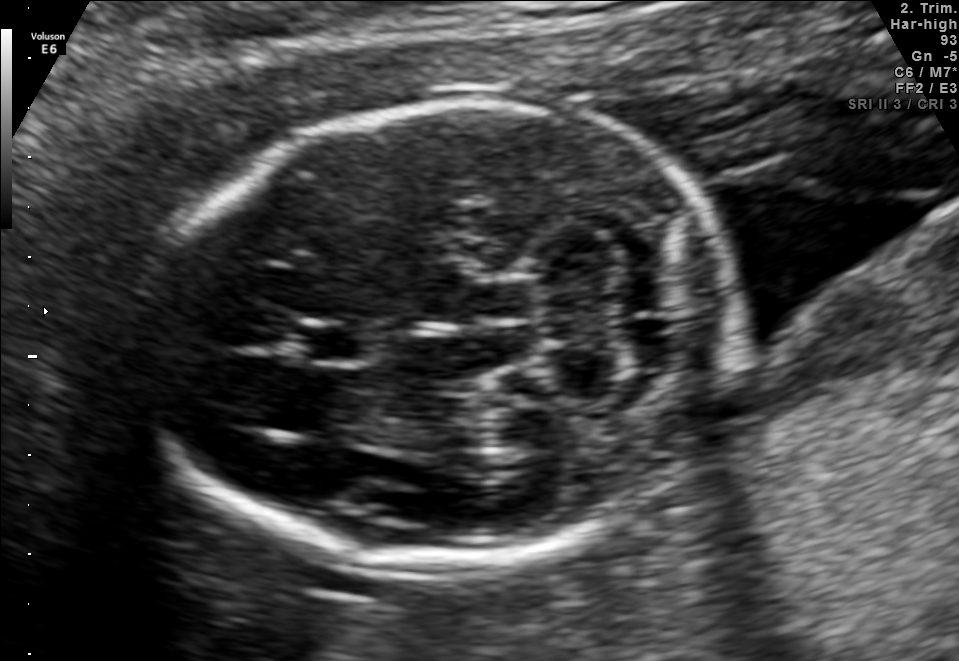
Fetal brain, trans-cerebellum plane. Where is the fetal head?

Head bounding box: [152,103,733,564]